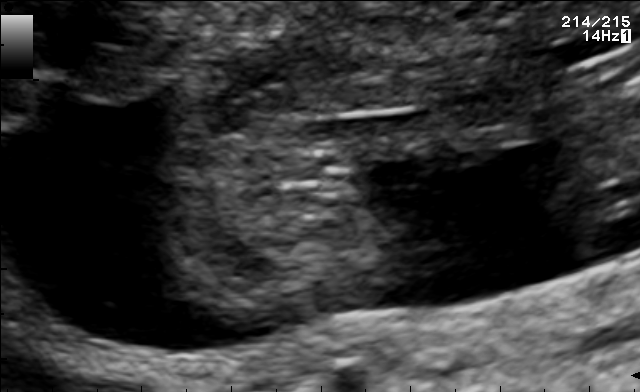
Classify this ultrasound image as one of these — fetal abdomen, fetal brain, fetal femur, fetal thorax, maternal cervix, or other. If it's fetal brain and one of the three standard brain planes (trans-thalamic, trans-cerebellum, trans-ventricular), name which.

Other